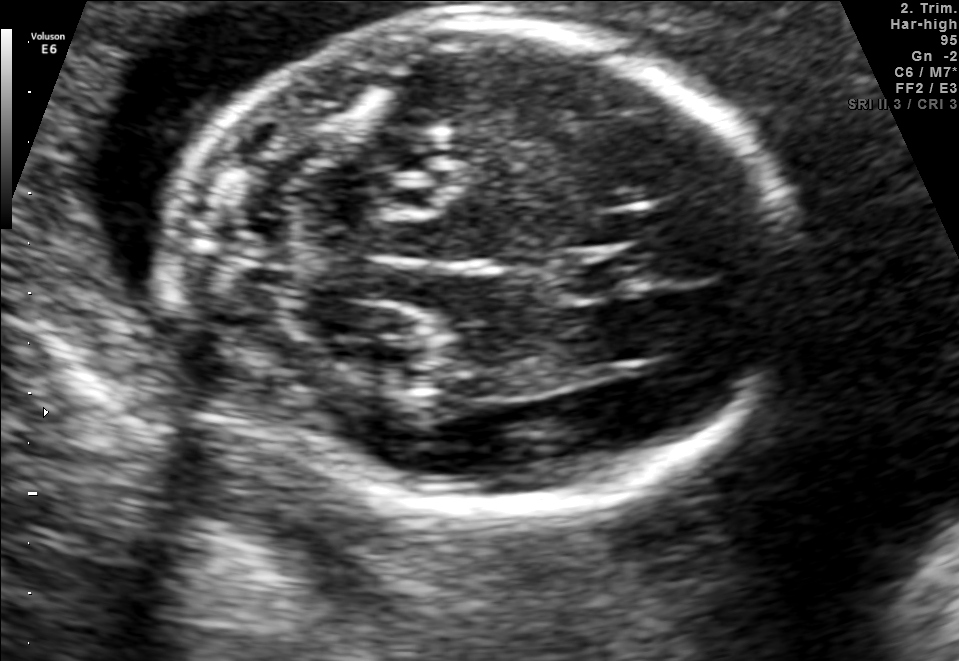
Fetal brain, trans-cerebellum plane. Locate the cavum septum pellucidum.

CSP: [551,244,649,303]